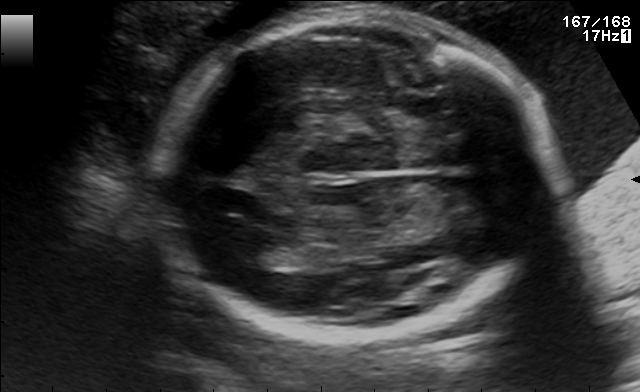
Fetal brain, trans-ventricular plane. Locate the fetal head.

Head: [151,4,565,345]